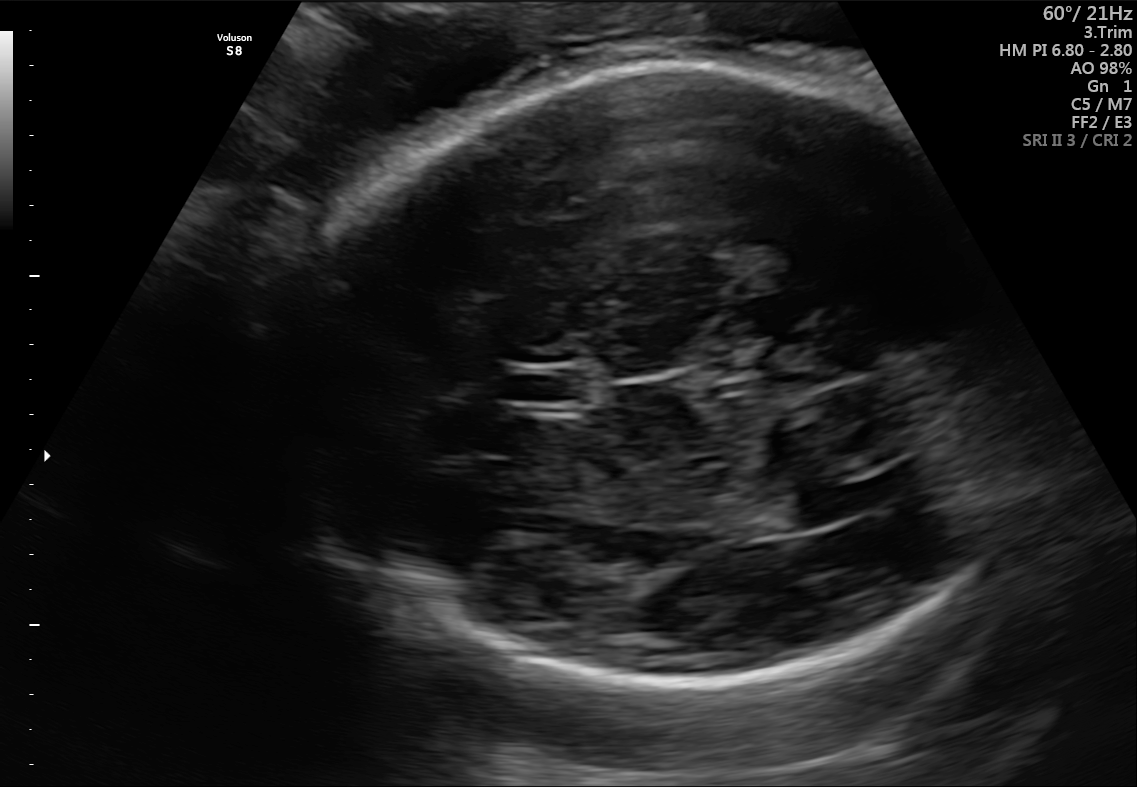
Fetal brain, trans-thalamic plane. Locate the fetal head and, if visible, the cavum septum pellucidum (CSP) and lateral ventricle (LV). Give bounding boxes as [x1,y1,x2,y2].

Head: [256,63,1016,686]
CSP: [507,369,589,402]
Lateral ventricle: [766,472,877,536]